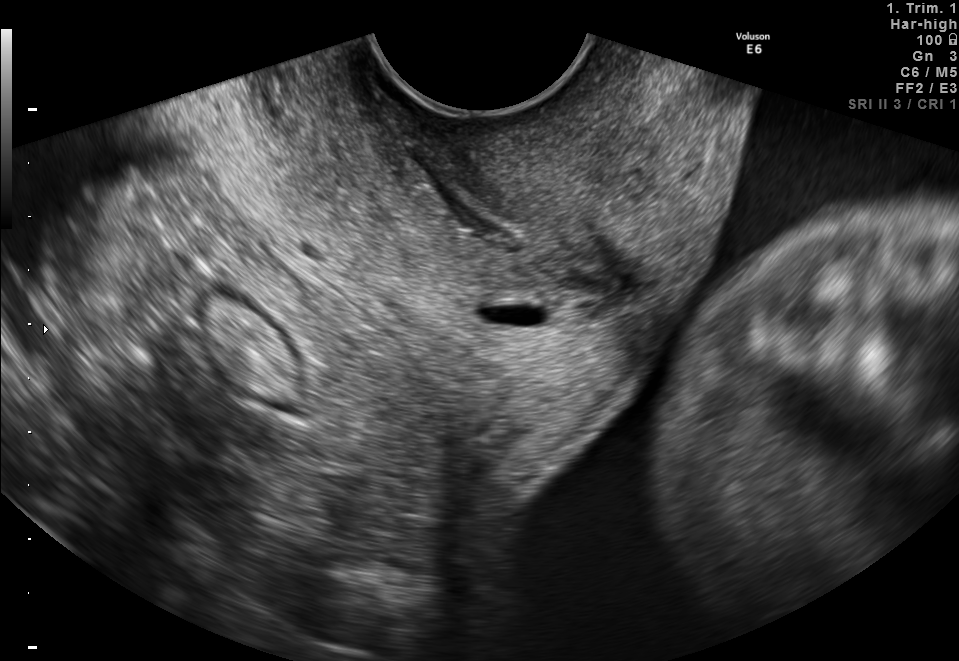
Which standard ultrasound plane is shown: fetal abdomen, fetal brain, fetal femur, fetal thorax, maternal cervix, or other? If it's fetal brain and one of the three standard brain planes (trans-thalamic, trans-cerebellum, trans-ventricular), name which.

Maternal cervix